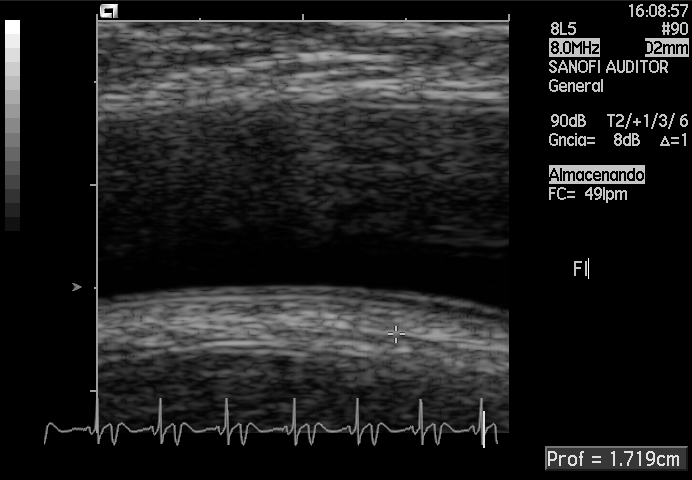
Identify the standard plane in this ultrasound image: fetal abdomen, fetal brain, fetal femur, fetal thorax, maternal cervix, or other. If it's fetal brain and one of the three standard brain planes (trans-thalamic, trans-cerebellum, trans-ventricular), name which.

Other